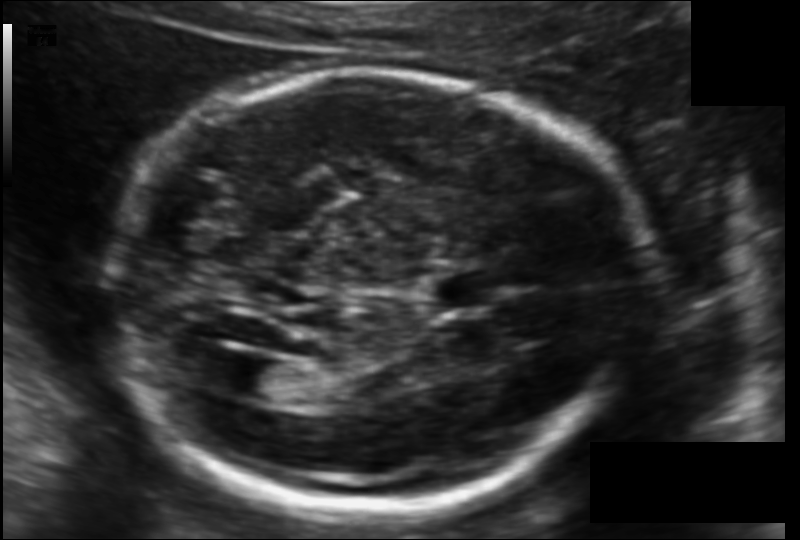
Fetal head ultrasound. Image width: 95.3 mm. Locate the lateral ventricle.

Lateral ventricle: [221,355,293,402]